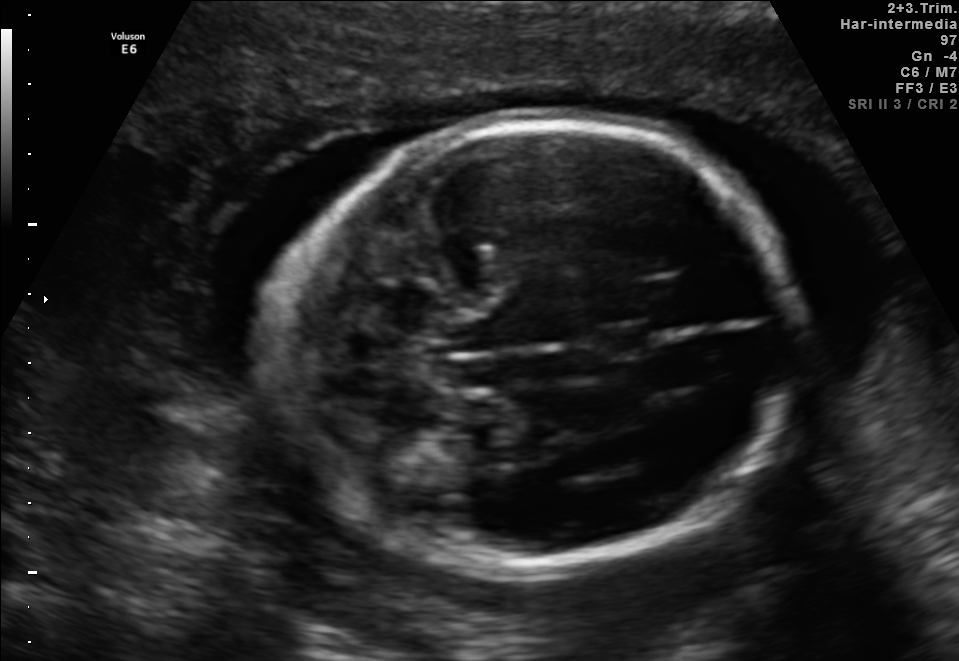
Fetal brain, trans-cerebellum plane. Where is the cavum septum pellucidum?

CSP bounding box: [587,320,657,364]